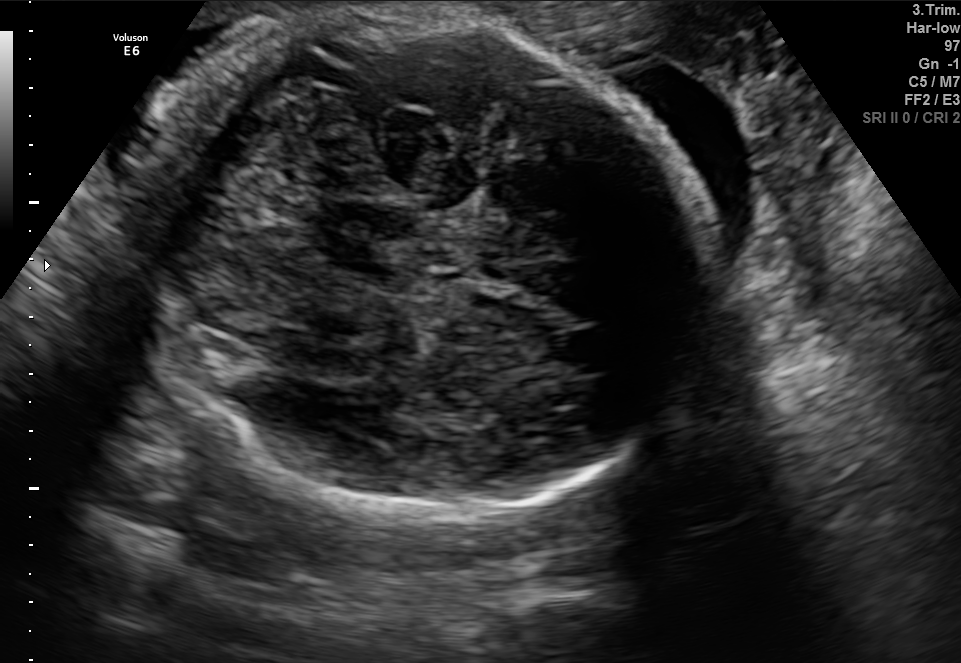
Identify the standard plane in this ultrasound image: fetal abdomen, fetal brain, fetal femur, fetal thorax, maternal cervix, or other. If it's fetal brain and one of the three standard brain planes (trans-thalamic, trans-cerebellum, trans-ventricular), name which.

Fetal brain (trans-cerebellum plane)